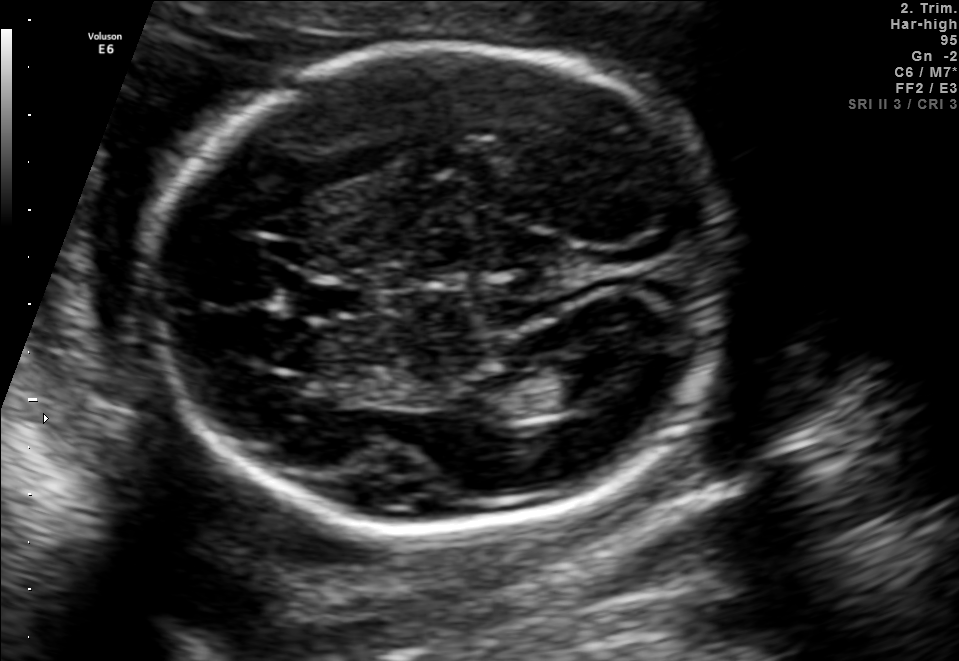
Fetal brain, trans-ventricular plane. Where is the cavum septum pellucidum?

CSP bounding box: [282,277,380,322]